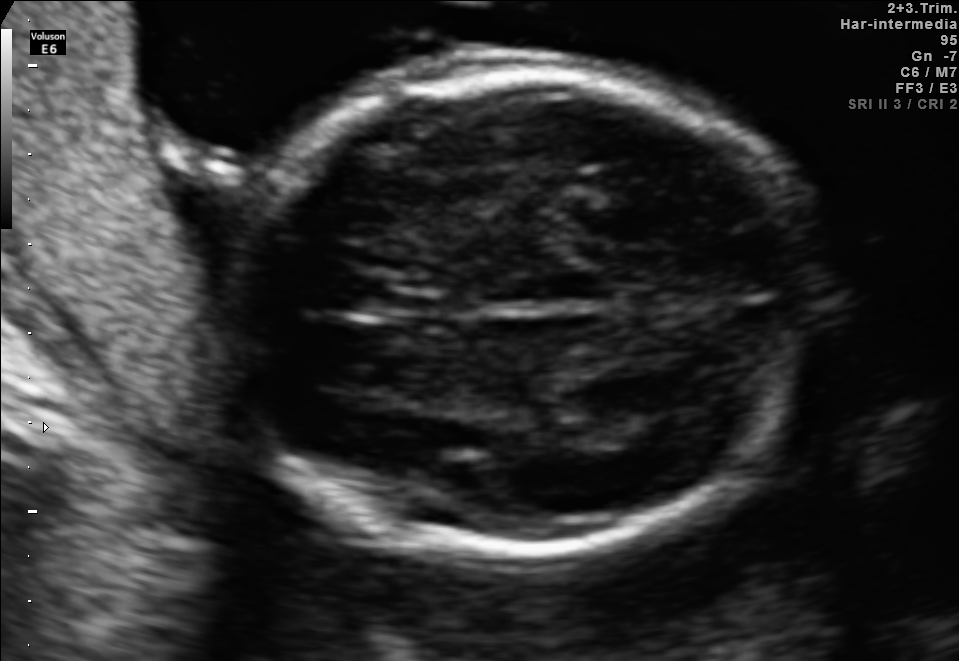
Classify this ultrasound image as one of these — fetal abdomen, fetal brain, fetal femur, fetal thorax, maternal cervix, or other. If it's fetal brain and one of the three standard brain planes (trans-thalamic, trans-cerebellum, trans-ventricular), name which.

Fetal brain (trans-thalamic plane)